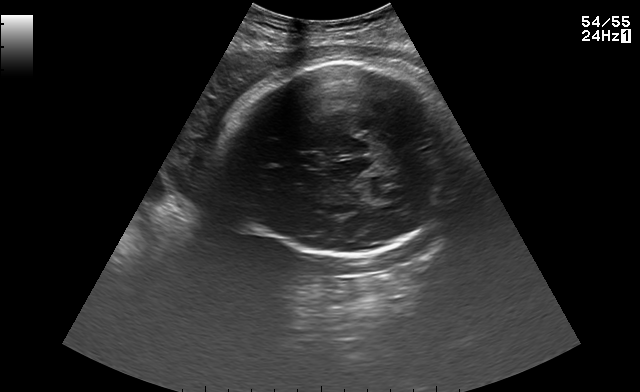
In this fetal brain, trans-thalamic plane, give the bounding box of the fetal head.

[226,62,455,255]